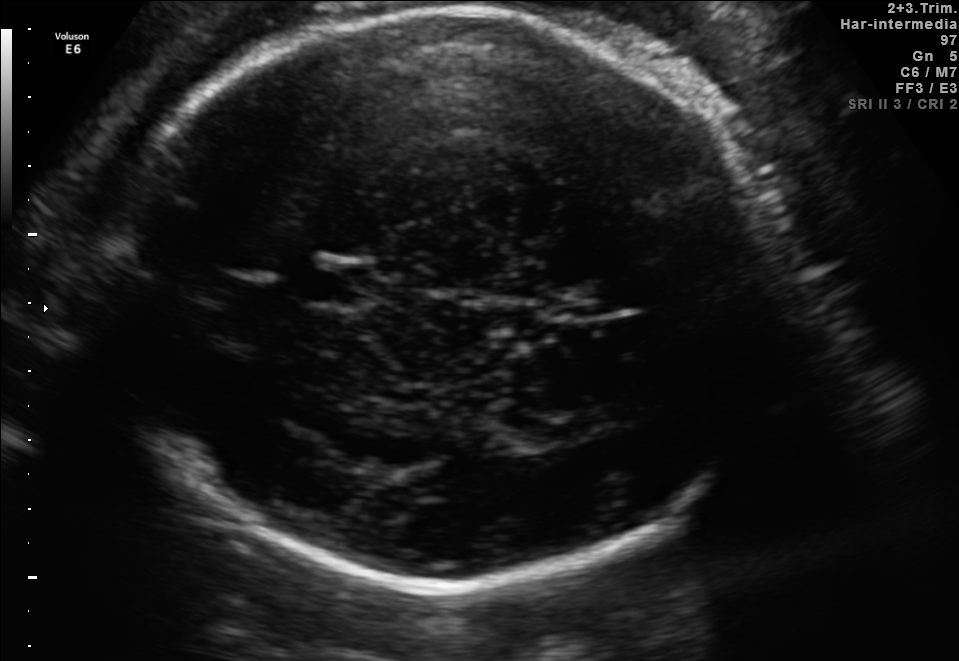
Fetal brain, trans-thalamic plane. Where is the cavum septum pellucidum?

CSP bounding box: [299,264,360,304]